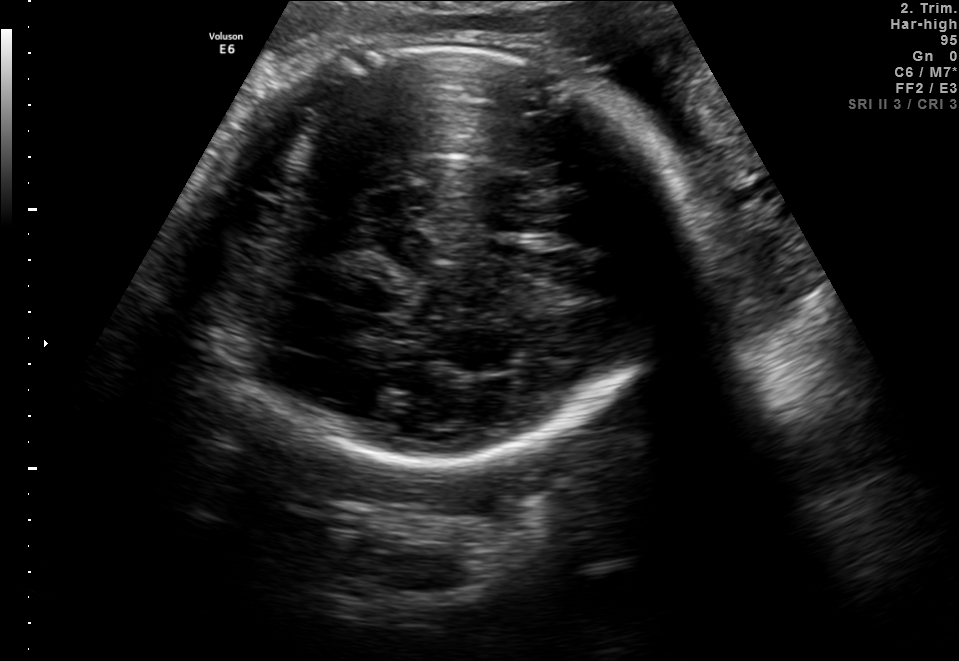
Fetal brain, trans-thalamic plane. Where is the fetal head?

Head bounding box: [179,43,674,464]